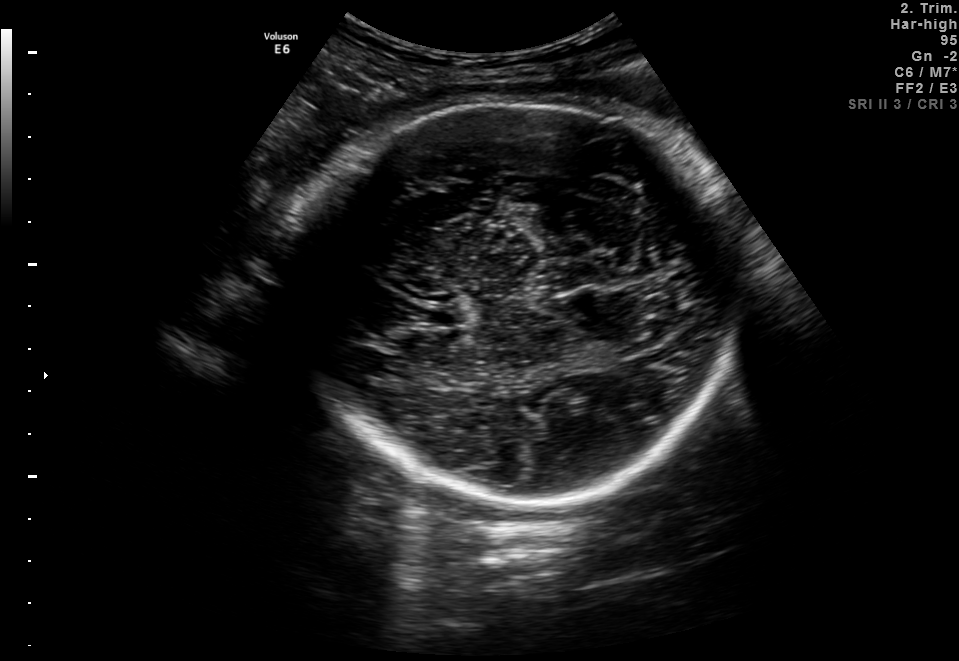
Fetal brain, trans-thalamic plane. Locate the fetal head and, if visible, the cavum septum pellucidum (CSP) and lateral ventricle (LV). Give bounding boxes as [x1,y1,x2,y2].

Head: [286,100,735,503]
CSP: [413,301,464,331]